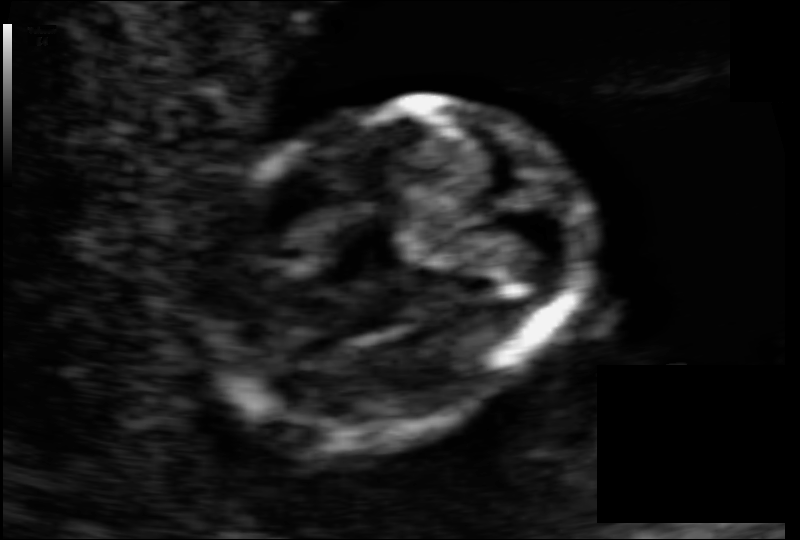
From this fetal ultrasound, estimate the head circumference (image width 55.0 mm).

Head circumference: 81.4 mm.